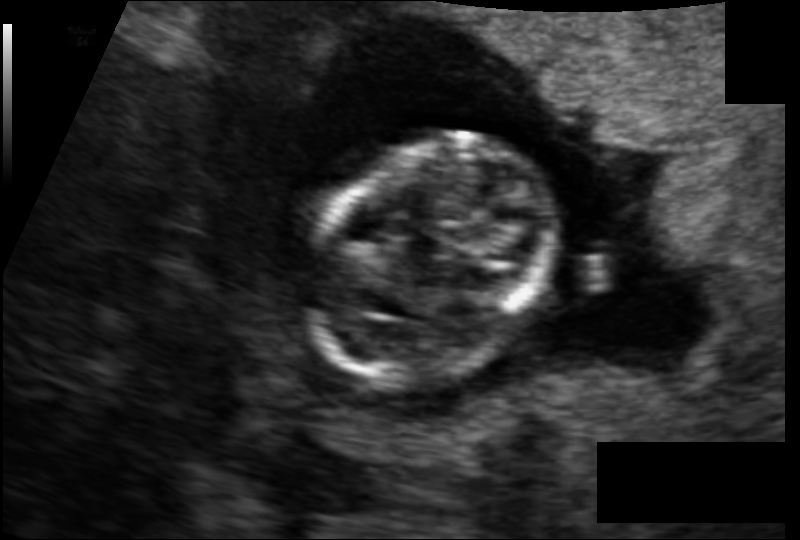
Measure the fetal head circumference shown in this ultrasound image. Image width: 77.6 mm.

Head circumference: 78.8 mm.